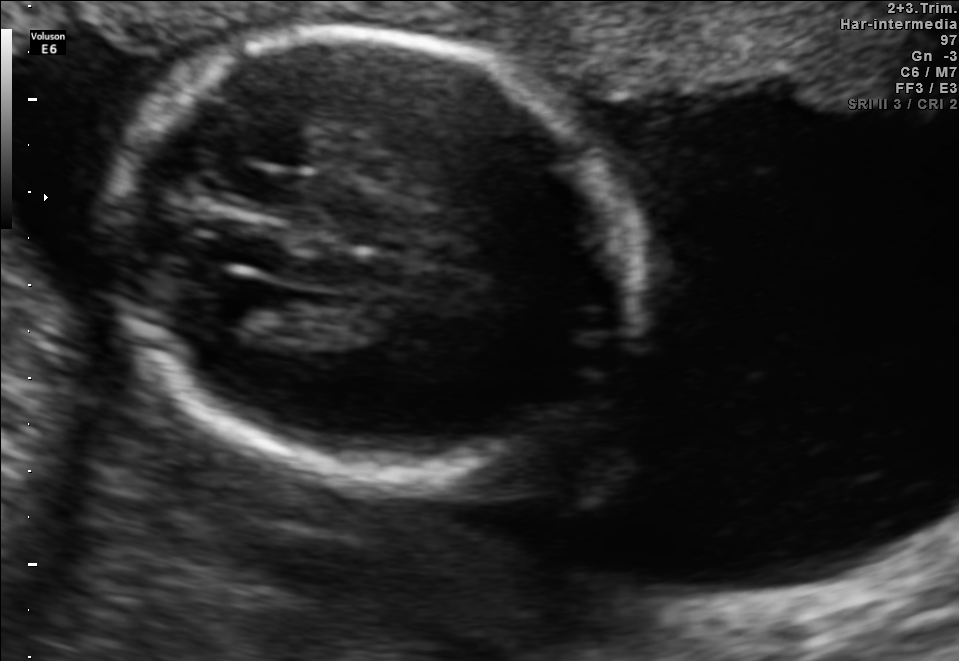
Classify this ultrasound image as one of these — fetal abdomen, fetal brain, fetal femur, fetal thorax, maternal cervix, or other. If it's fetal brain and one of the three standard brain planes (trans-thalamic, trans-cerebellum, trans-ventricular), name which.

Fetal brain